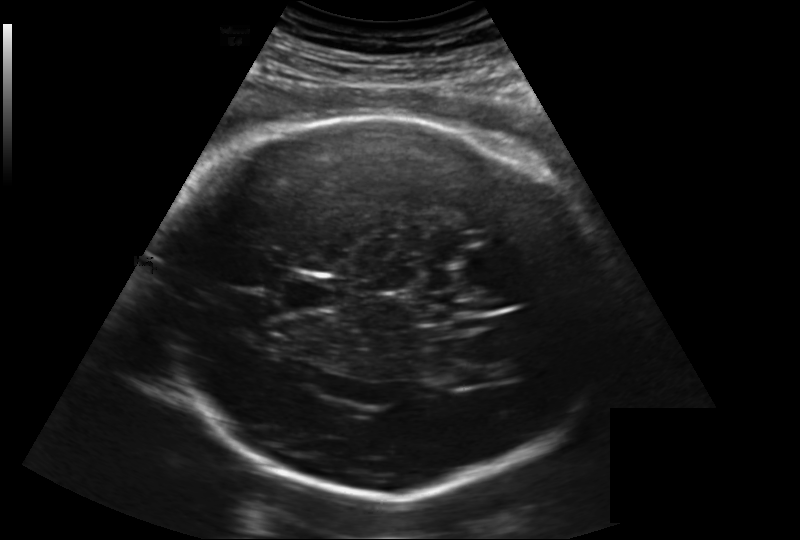
Fetal head ultrasound. Image width: 175.3 mm. Where is the fetal head?

Head bounding box: [158,116,611,499]